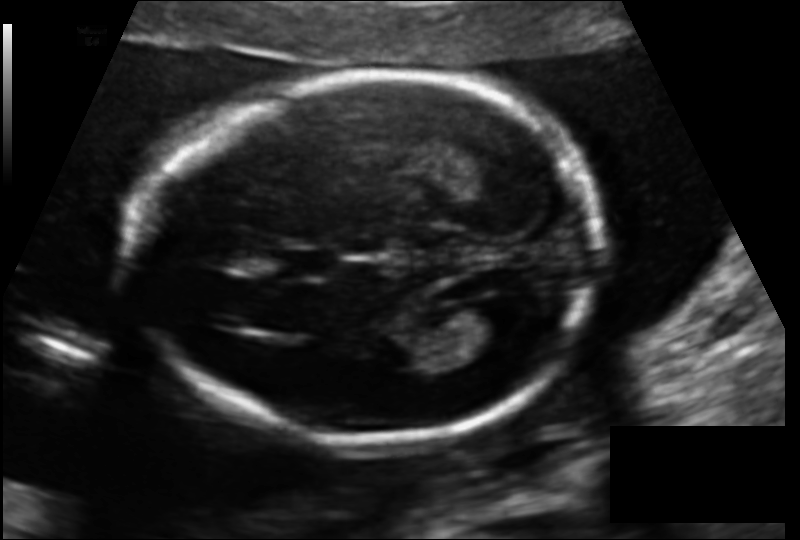
Fetal head ultrasound. Image width: 100.2 mm. Locate the fetal head and, if visible, the cavum septum pellucidum (CSP) and lateral ventricle (LV). Give bounding boxes as [x1,y1,x2,y2].

Head: [138,76,597,441]
CSP: [278,248,333,277]
Lateral ventricle: [455,283,533,351]